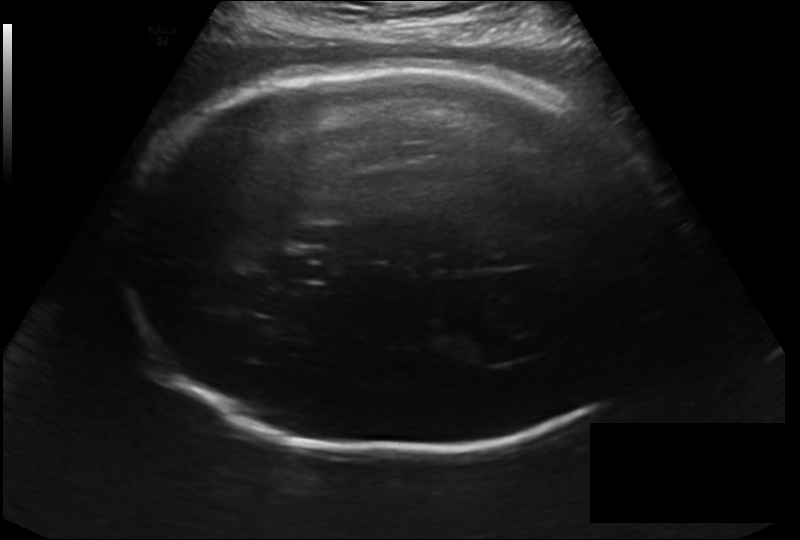
Fetal head ultrasound. Image width: 171.6 mm. Locate the fetal head and, if visible, the cavum septum pellucidum (CSP) and lateral ventricle (LV). Give bounding boxes as [x1,y1,x2,y2].

Head: [122,64,677,452]
CSP: [279,247,329,283]
Lateral ventricle: [467,334,531,369]